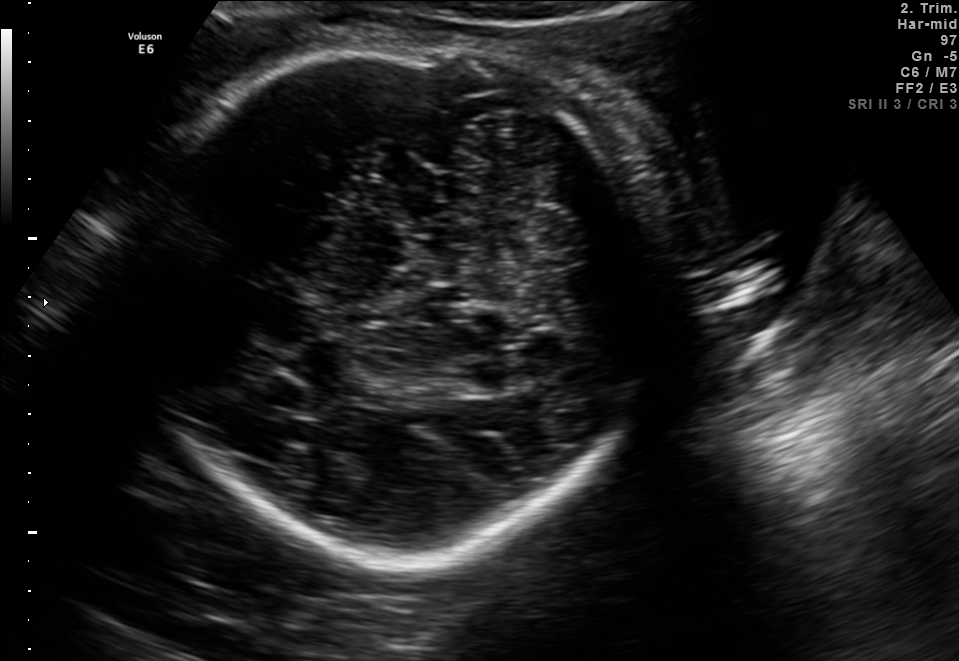
In this fetal brain, trans-cerebellum plane, give the bounding box of the fetal head.

[134,45,649,554]